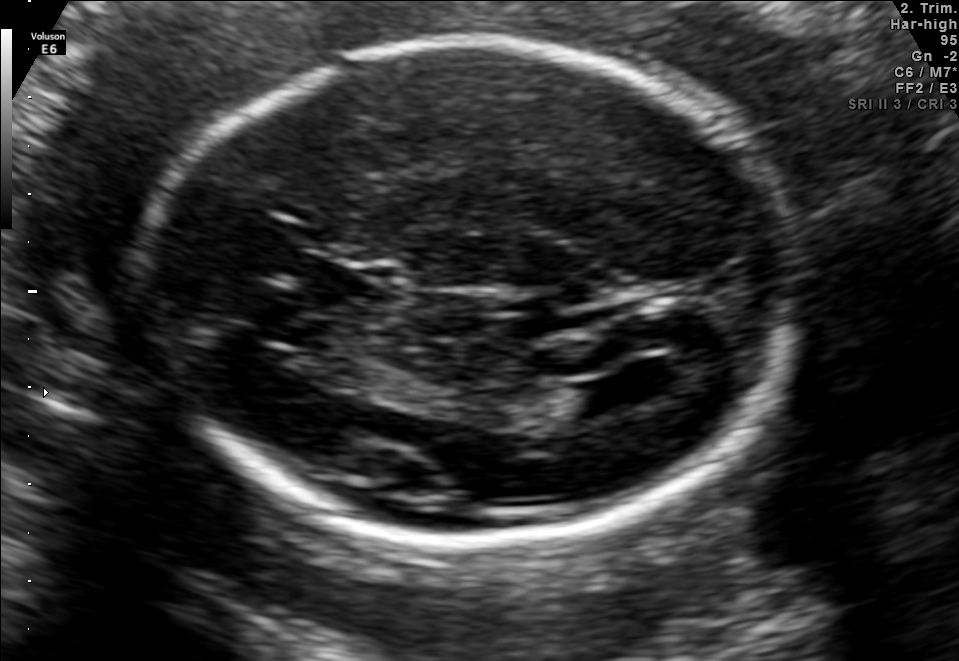
Which standard ultrasound plane is shown: fetal abdomen, fetal brain, fetal femur, fetal thorax, maternal cervix, or other? If it's fetal brain and one of the three standard brain planes (trans-thalamic, trans-cerebellum, trans-ventricular), name which.

Fetal brain (trans-ventricular plane)